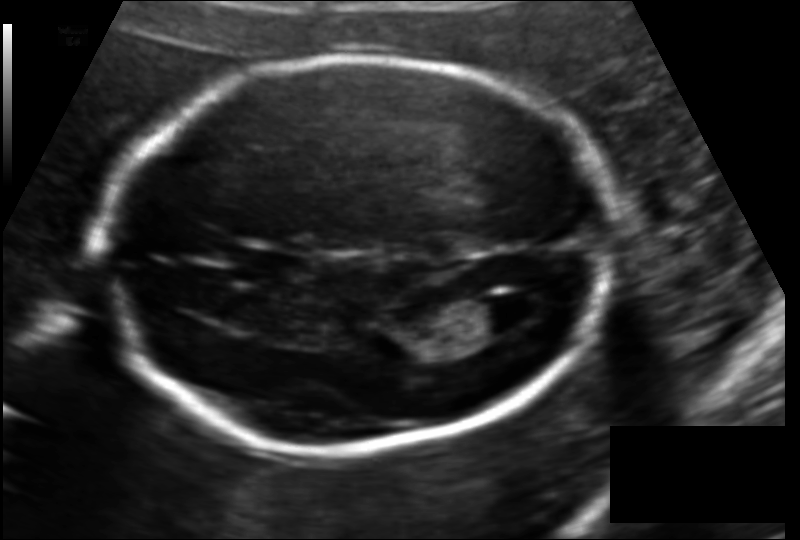
In this fetal head ultrasound, give the bounding box of the cavum septum pellucidum. Image width: 101.5 mm.

[228,245,308,284]